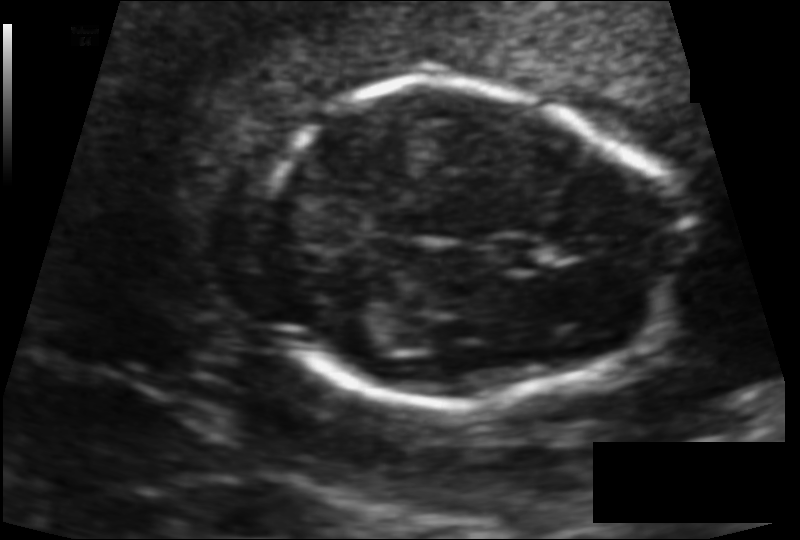
Estimate the fetal head circumference from this 2D ultrasound. Image width: 80.4 mm.

Head circumference: 121.3 mm.